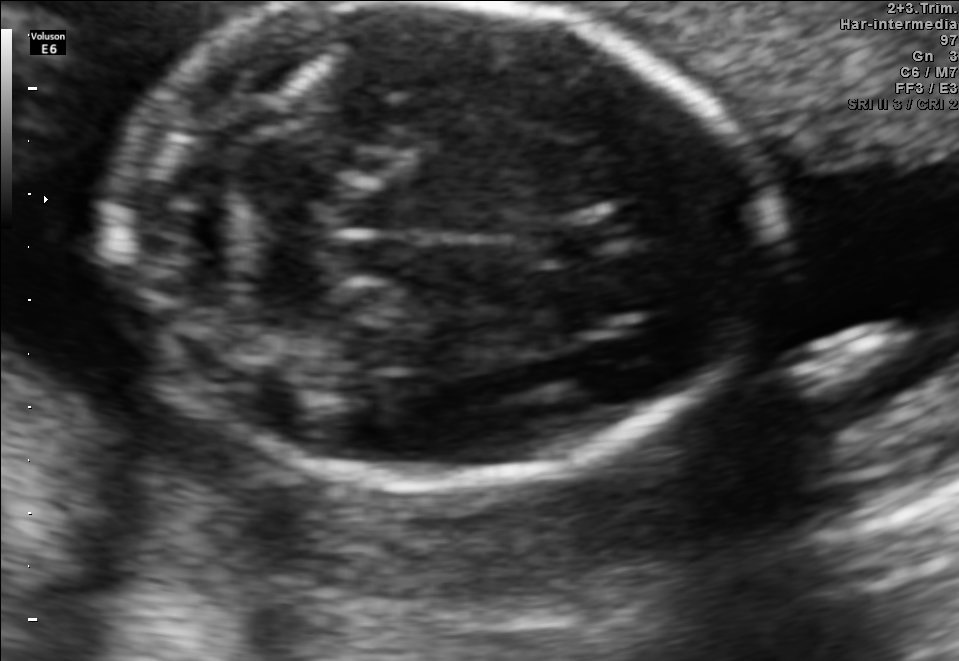
Fetal brain, trans-cerebellum plane. Give [x1,y1,x2,y2] bounding boxes for each visible structure among: fetal head, CSP, LV.

Head: [108,5,763,482]
CSP: [529,203,626,269]